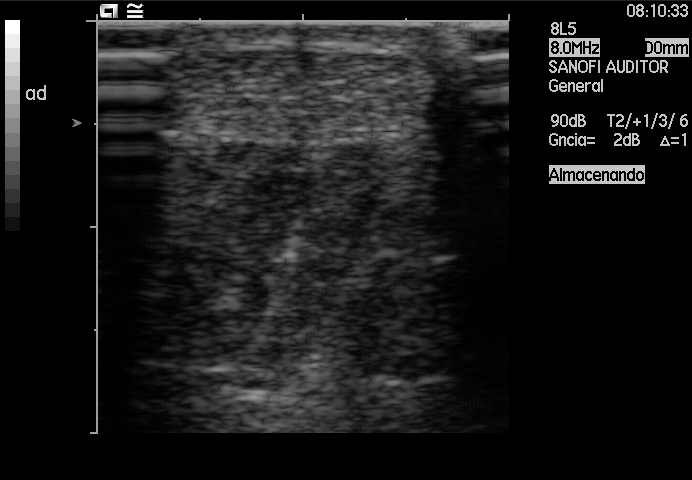
Which standard ultrasound plane is shown: fetal abdomen, fetal brain, fetal femur, fetal thorax, maternal cervix, or other? If it's fetal brain and one of the three standard brain planes (trans-thalamic, trans-cerebellum, trans-ventricular), name which.

Other